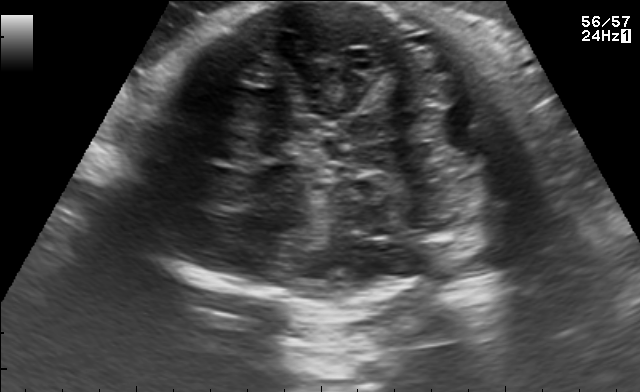
In this fetal brain, trans-cerebellum plane, give the bounding box of the fetal head.

[116,2,561,304]